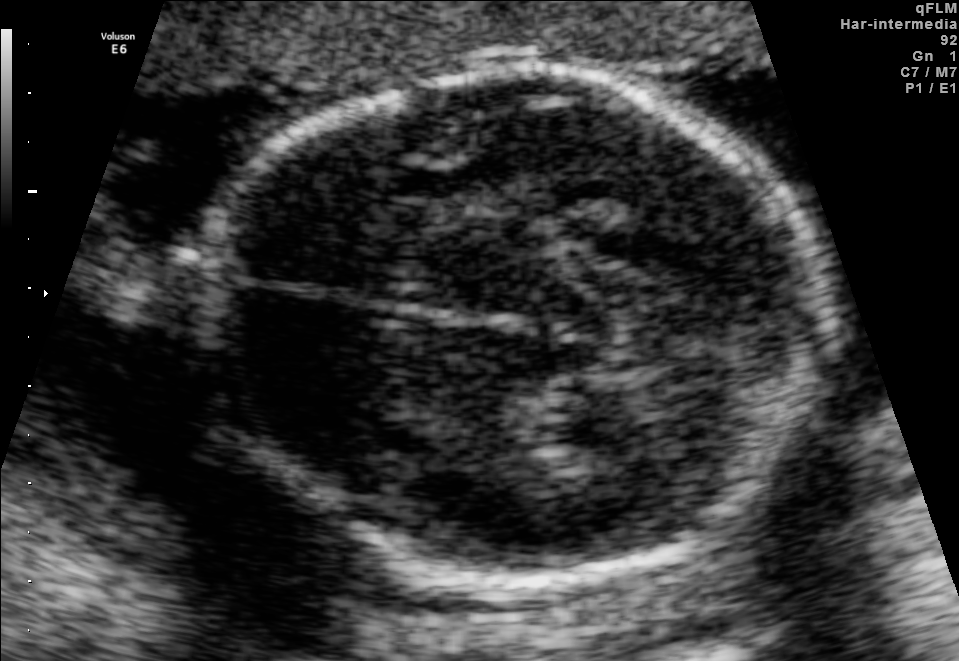
In this fetal brain, trans-thalamic plane, give the bounding box of the fetal head.

[209,70,834,583]